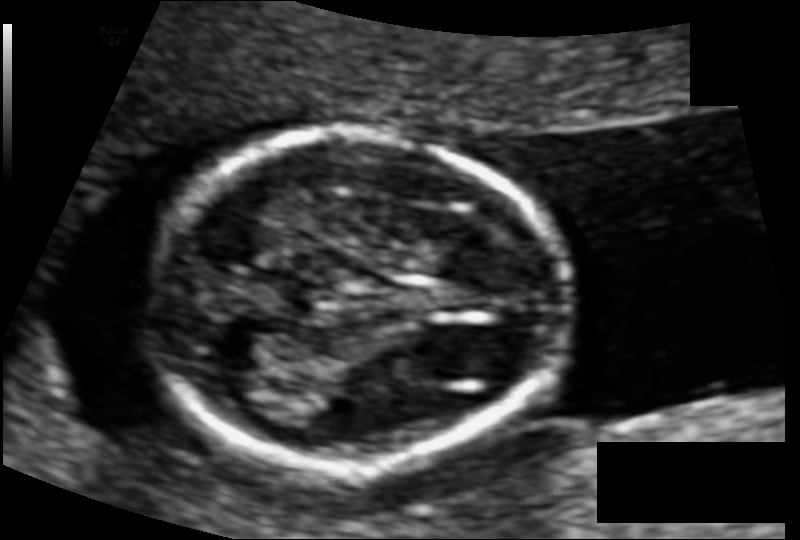
Estimate the fetal head circumference from this 2D ultrasound.

Head circumference: 101.5 mm (image width 66.8 mm).